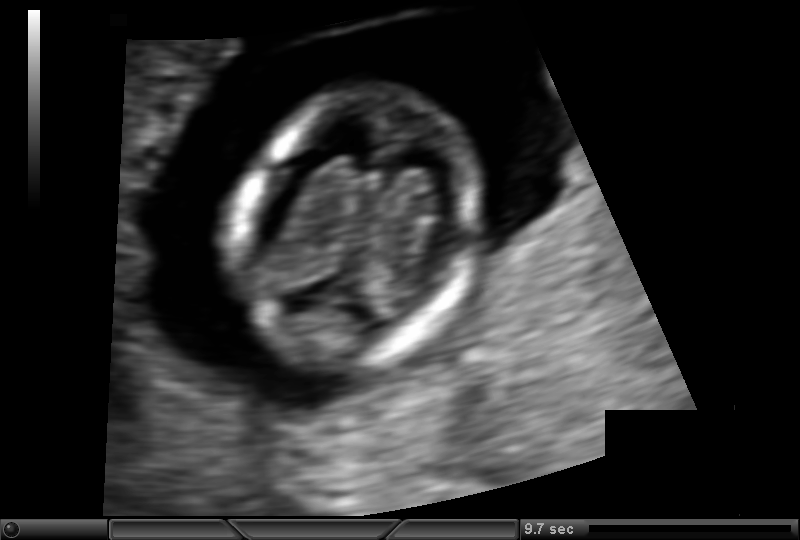
Measure the fetal head circumference shown in this ultrasound image. Image width: 73.8 mm.

Head circumference: 78.5 mm.